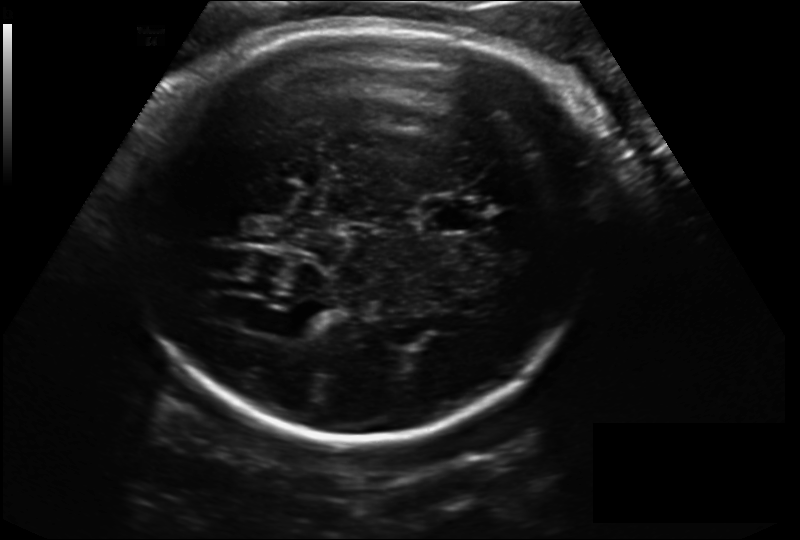
Fetal head ultrasound. Image width: 158.7 mm. Give [x1,y1,x2,y2] bounding boxes for each visible structure among: fetal head, CSP, LV.

Head: [133,22,603,438]
CSP: [423,199,485,232]
Lateral ventricle: [266,307,321,344]